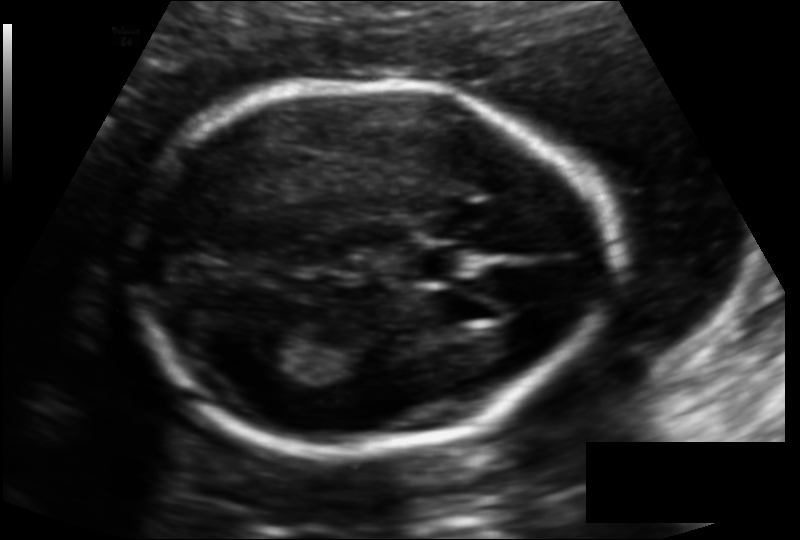
Fetal head ultrasound. Image width: 96.8 mm. Locate the fetal head and, if visible, the cavum septum pellucidum (CSP) and lateral ventricle (LV). Give bounding boxes as [x1,y1,x2,y2].

Head: [127,84,605,451]
CSP: [406,242,468,282]
Lateral ventricle: [248,326,307,367]